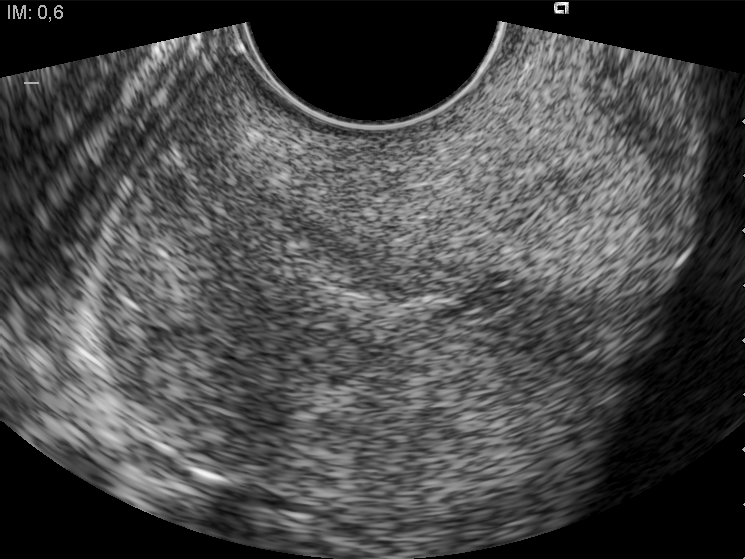
Identify the standard plane in this ultrasound image: fetal abdomen, fetal brain, fetal femur, fetal thorax, maternal cervix, or other. If it's fetal brain and one of the three standard brain planes (trans-thalamic, trans-cerebellum, trans-ventricular), name which.

Maternal cervix